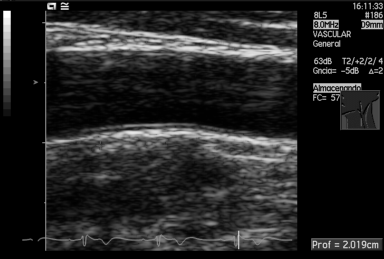
Classify this ultrasound image as one of these — fetal abdomen, fetal brain, fetal femur, fetal thorax, maternal cervix, or other. If it's fetal brain and one of the three standard brain planes (trans-thalamic, trans-cerebellum, trans-ventricular), name which.

Other